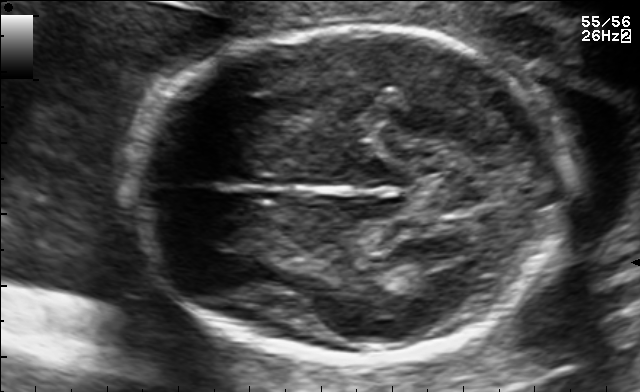
Which standard ultrasound plane is shown: fetal abdomen, fetal brain, fetal femur, fetal thorax, maternal cervix, or other? If it's fetal brain and one of the three standard brain planes (trans-thalamic, trans-cerebellum, trans-ventricular), name which.

Fetal brain (trans-thalamic plane)